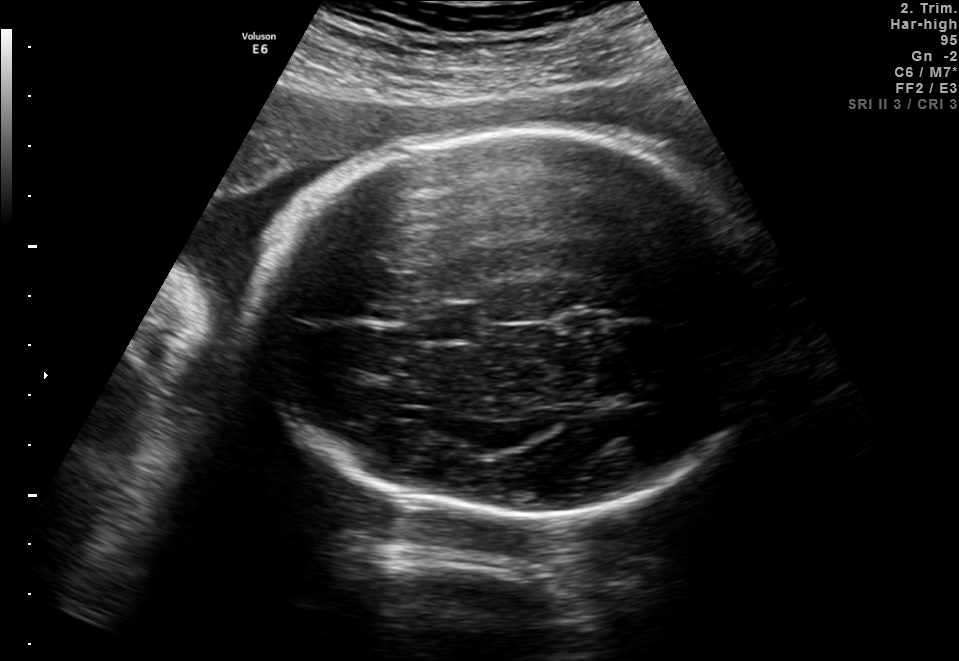
Fetal brain, trans-thalamic plane. Locate the fetal head and, if visible, the cavum septum pellucidum (CSP) and lateral ventricle (LV). Give bounding boxes as [x1,y1,x2,y2].

Head: [252,128,775,517]
CSP: [419,304,479,339]